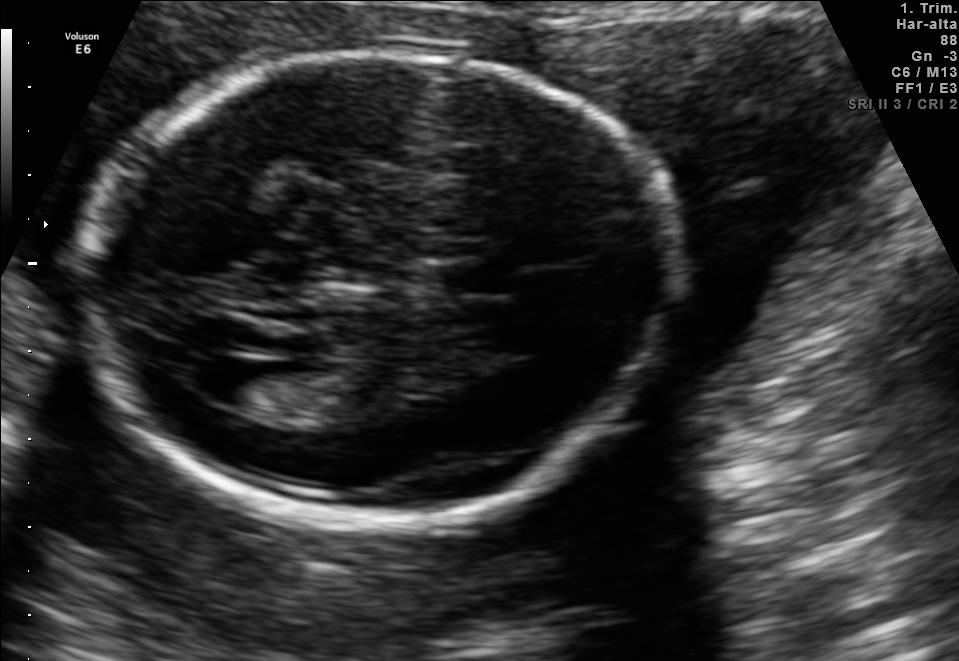
In this fetal brain, trans-ventricular plane, give the bounding box of the lateral ventricle.

[178,344,265,412]